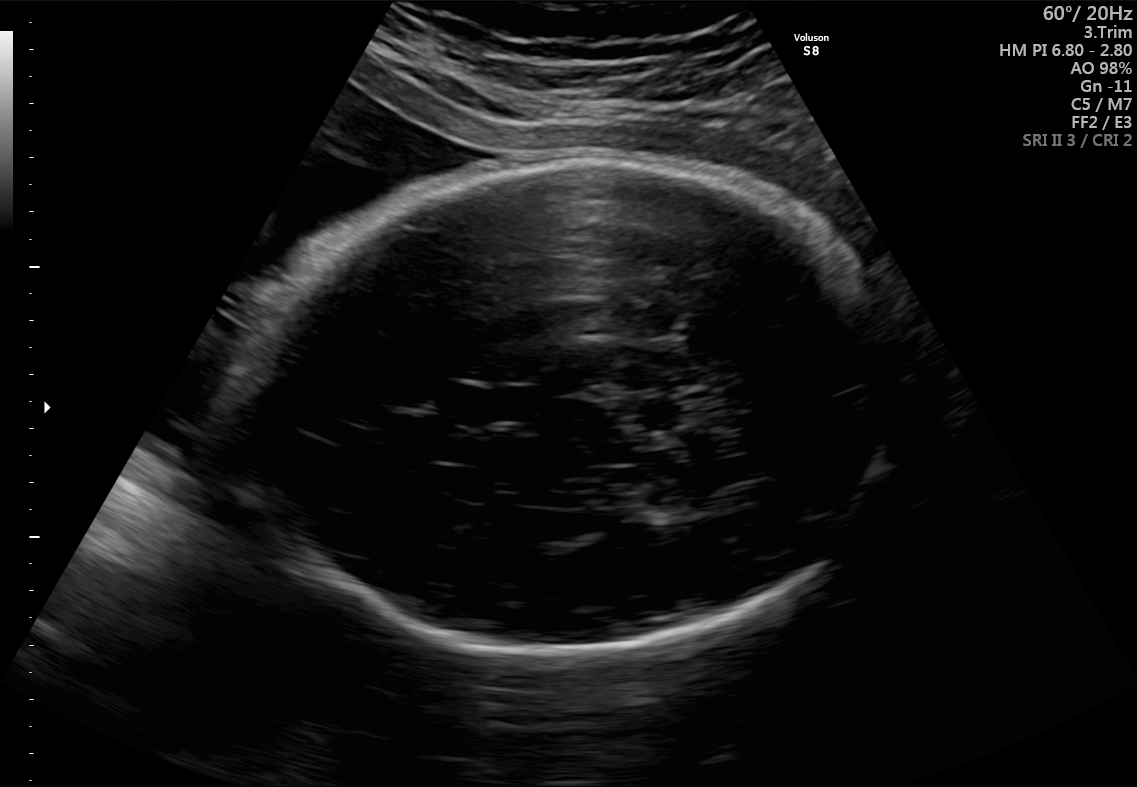
In this fetal brain, trans-thalamic plane, give the bounding box of the fetal head.

[225,154,909,662]